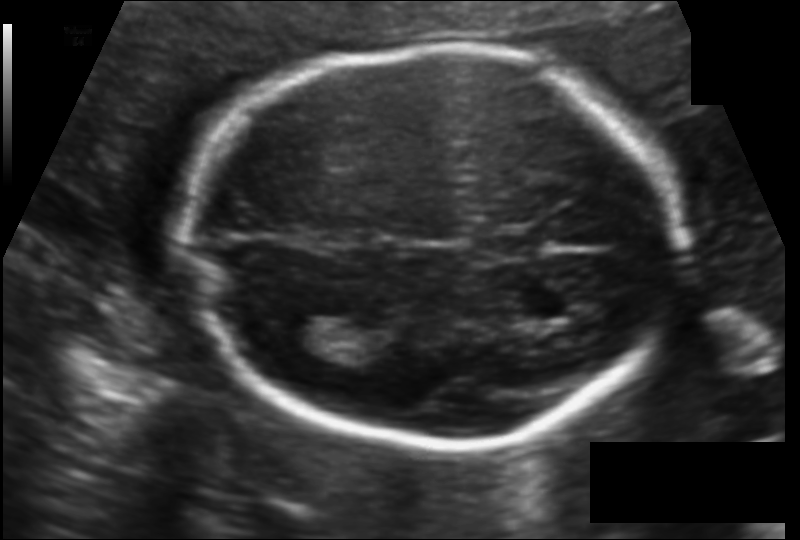
Fetal head ultrasound. Image width: 99.4 mm. Give [x1,y1,x2,y2] bounding boxes for each visible structure among: fetal head, CSP, LV.

Head: [188,47,681,444]
CSP: [478,226,544,262]
Lateral ventricle: [266,312,325,355]